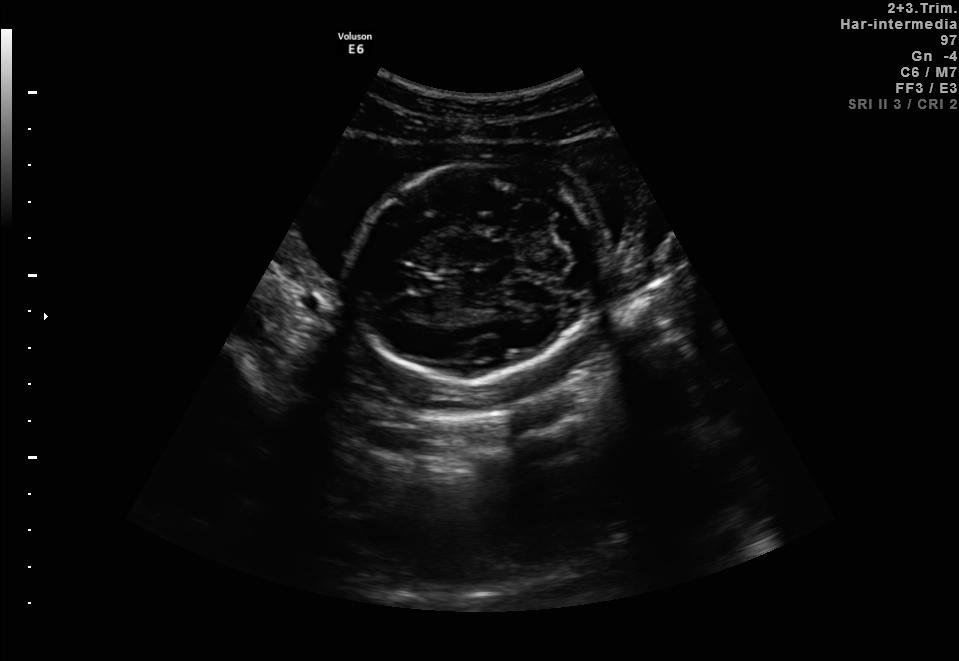
Fetal brain, trans-cerebellum plane. Where is the fetal head?

Head bounding box: [349,163,602,382]